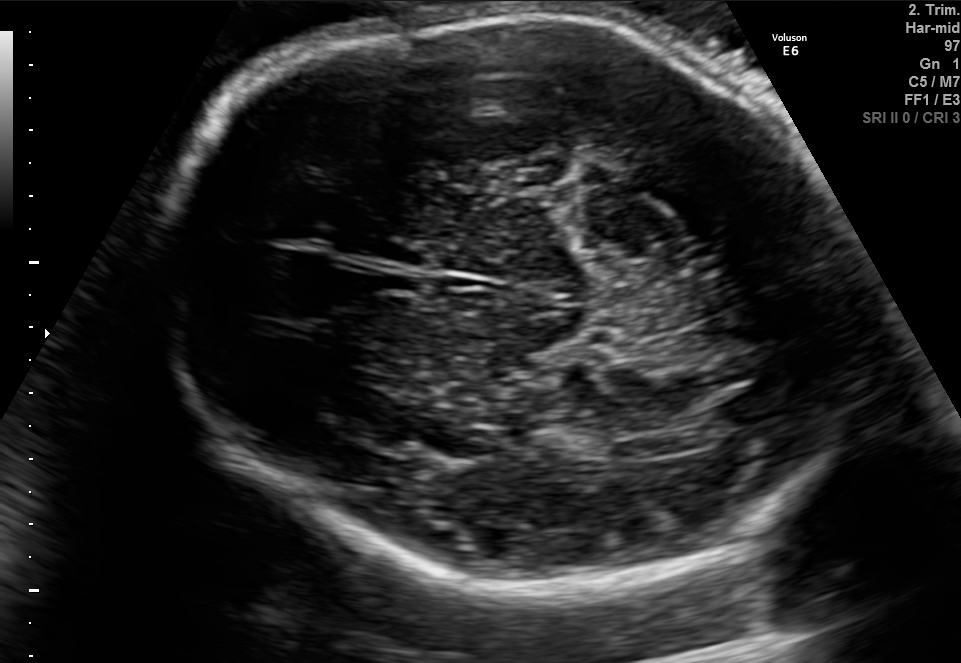
Fetal brain, trans-thalamic plane. Locate the fetal head.

Head: [146,13,861,584]